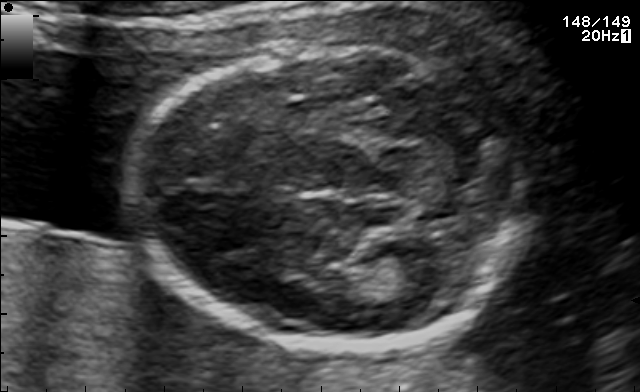
Which standard ultrasound plane is shown: fetal abdomen, fetal brain, fetal femur, fetal thorax, maternal cervix, or other? If it's fetal brain and one of the three standard brain planes (trans-thalamic, trans-cerebellum, trans-ventricular), name which.

Fetal brain (trans-thalamic plane)